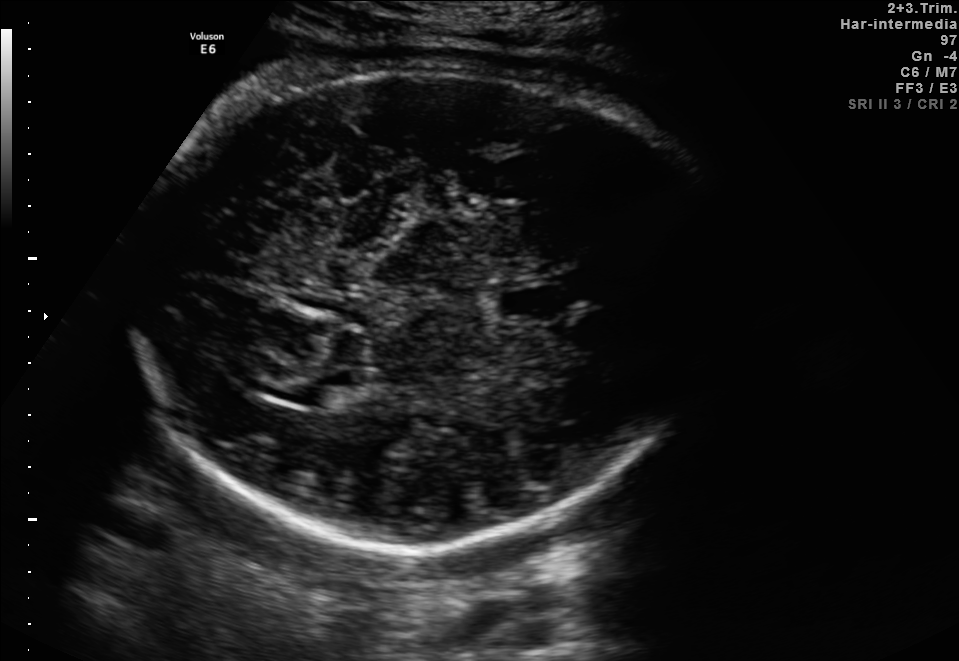
Fetal brain, trans-thalamic plane. Locate the fetal head and, if visible, the cavum septum pellucidum (CSP) and lateral ventricle (LV). Give bounding boxes as [x1,y1,x2,y2].

Head: [129,63,720,546]
CSP: [497,280,561,319]
Lateral ventricle: [257,360,353,415]